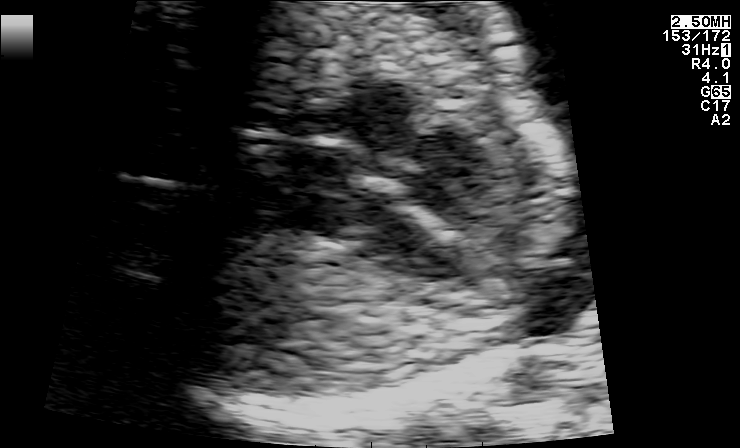
Identify the standard plane in this ultrasound image: fetal abdomen, fetal brain, fetal femur, fetal thorax, maternal cervix, or other. If it's fetal brain and one of the three standard brain planes (trans-thalamic, trans-cerebellum, trans-ventricular), name which.

Fetal thorax